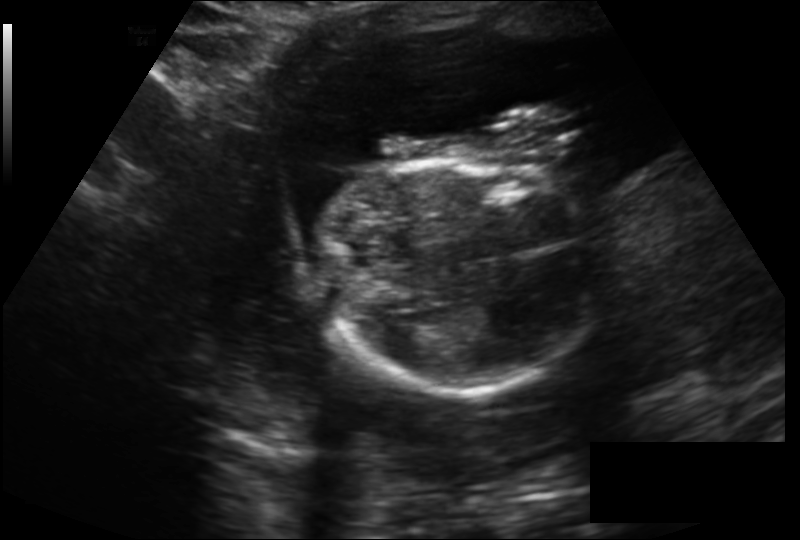
Fetal head ultrasound. Image width: 155.8 mm. Where is the fetal head?

Head bounding box: [320,158,596,395]